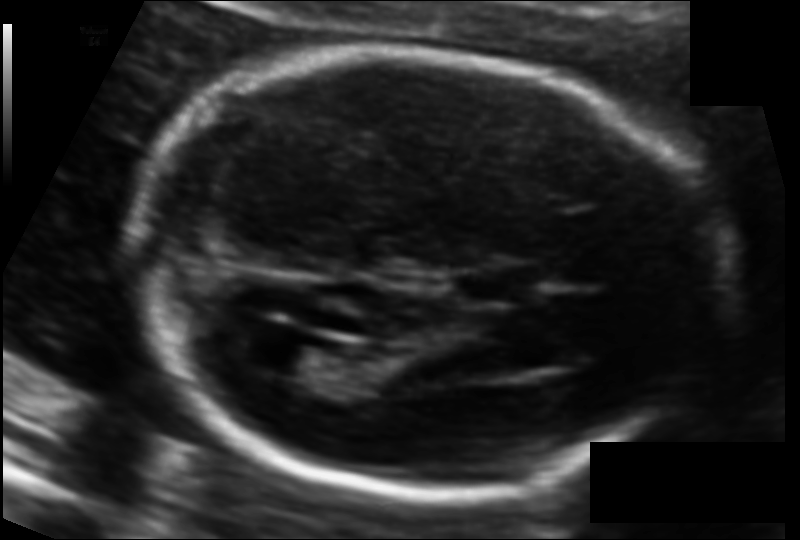
Fetal head ultrasound. Image width: 82.9 mm. Locate the lateral ventricle.

Lateral ventricle: [253,332,341,393]